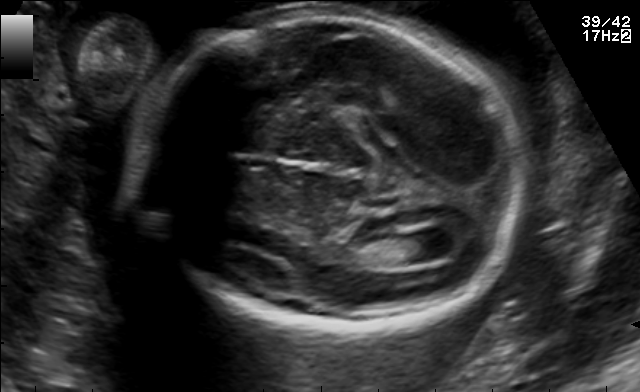
Fetal brain, trans-ventricular plane. Give [x1,y1,x2,y2] bounding boxes for each visible structure among: fetal head, CSP, LV.

Head: [128,3,537,334]
Lateral ventricle: [402,230,460,265]